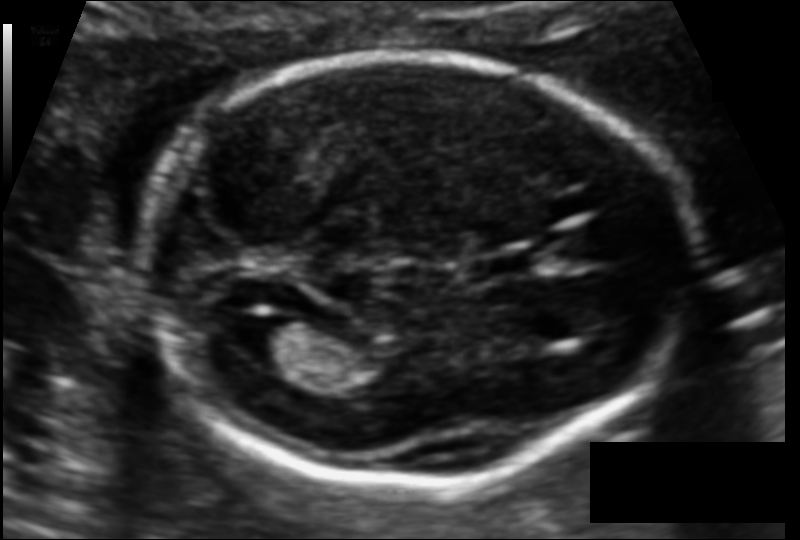
Fetal head ultrasound. Image width: 85.1 mm. Where is the cavum septum pellucidum?

CSP bounding box: [477,246,538,285]